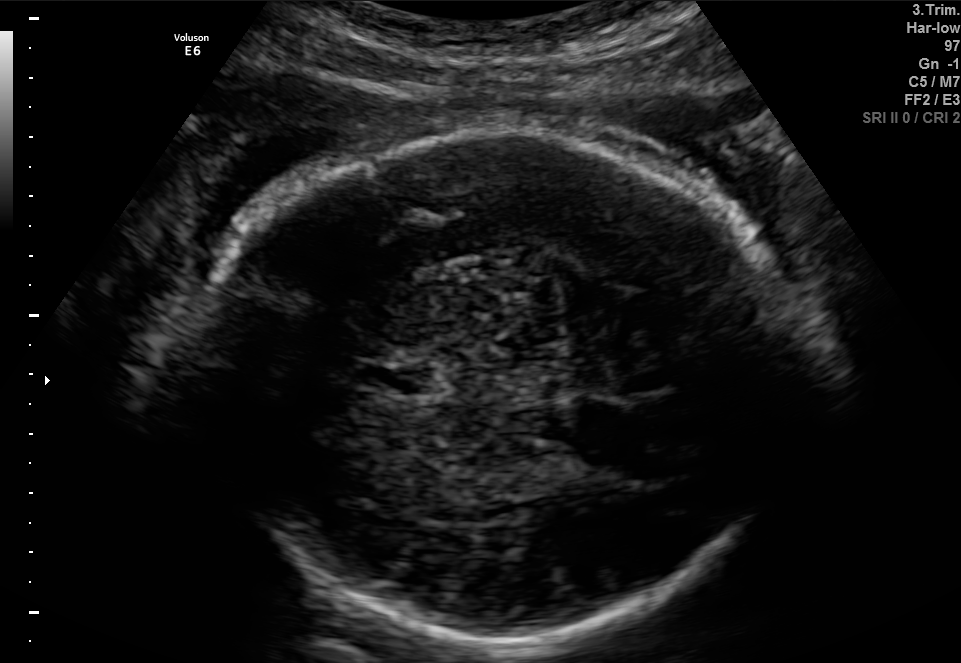
Fetal brain, trans-thalamic plane. Locate the cavum septum pellucidum.

CSP: [357,360,420,398]